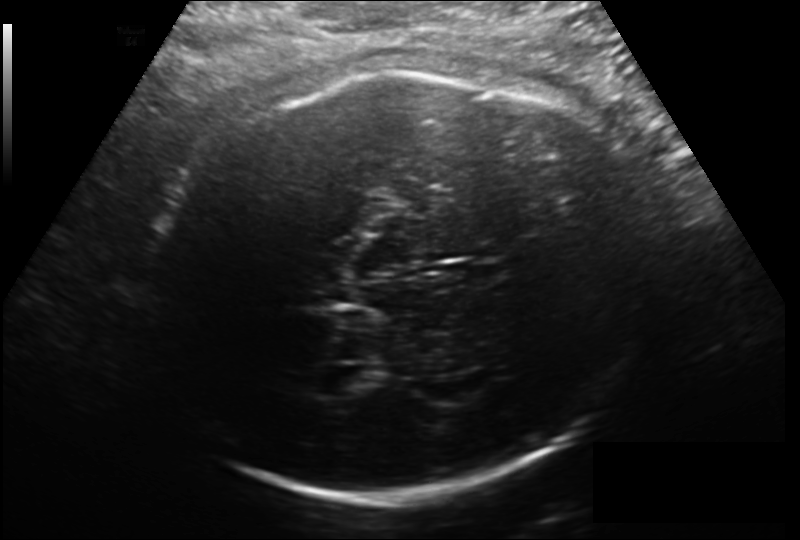
In this fetal head ultrasound, give the bounding box of the fetal head. Image width: 164.8 mm.

[140,73,642,505]